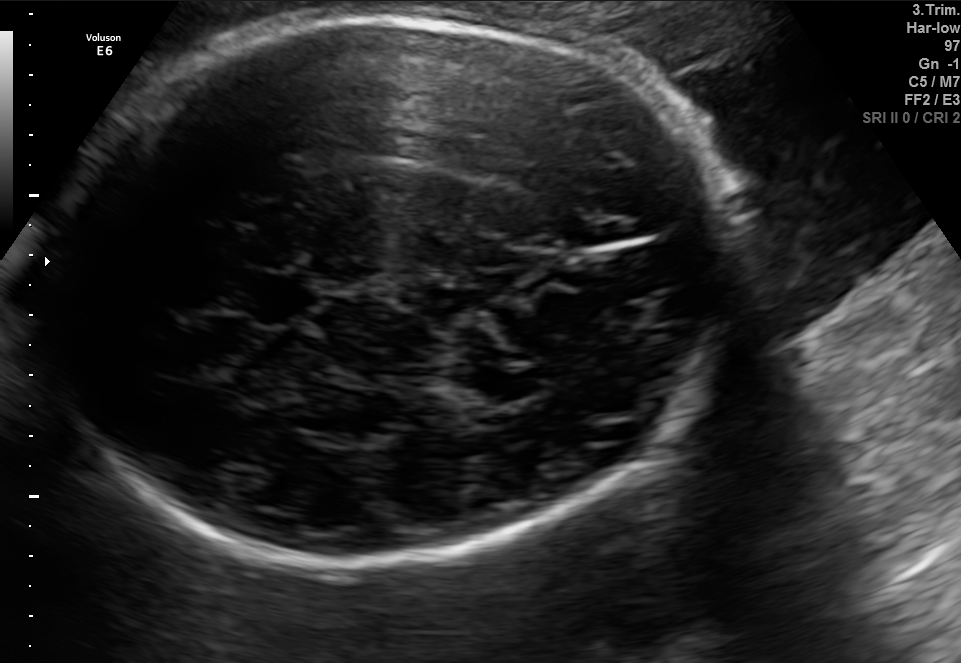
In this fetal brain, trans-thalamic plane, give the bounding box of the fetal head.

[46,16,731,567]